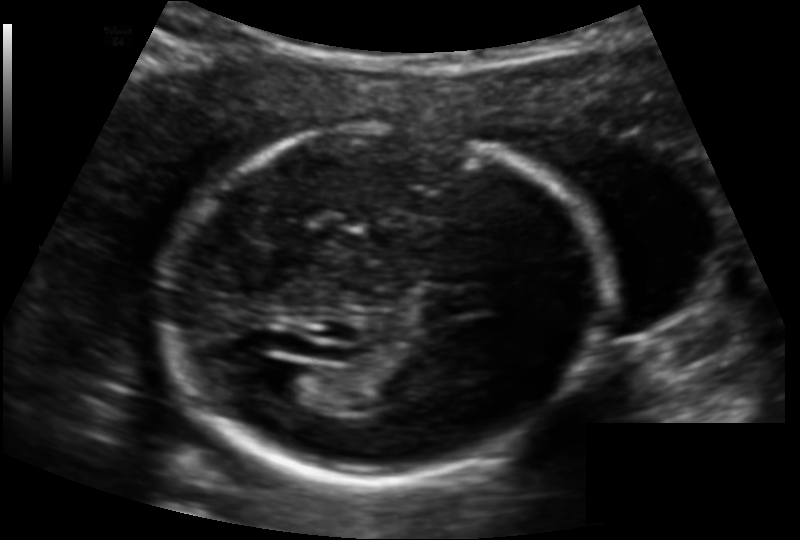
Estimate the fetal head circumference from this 2D ultrasound.

Head circumference: 176.4 mm (image width 105.9 mm).